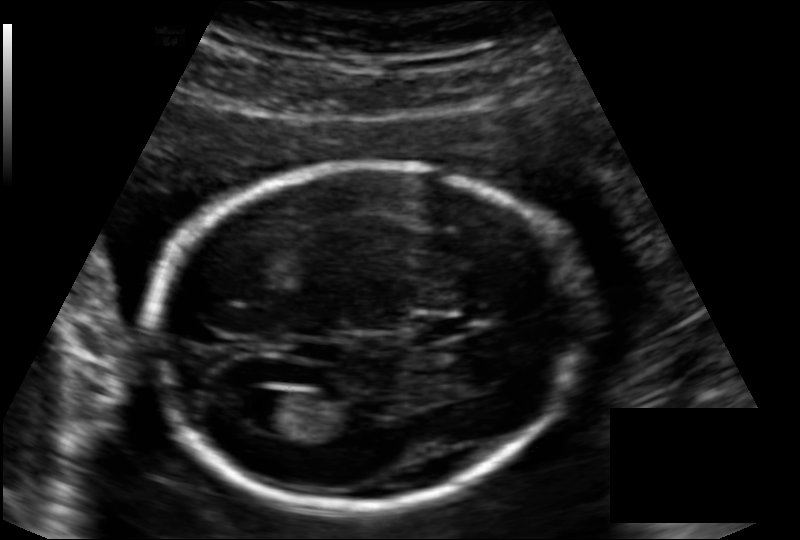
In this fetal head ultrasound, give the bounding box of the fetal head. Image width: 108.5 mm.

[148,162,578,504]